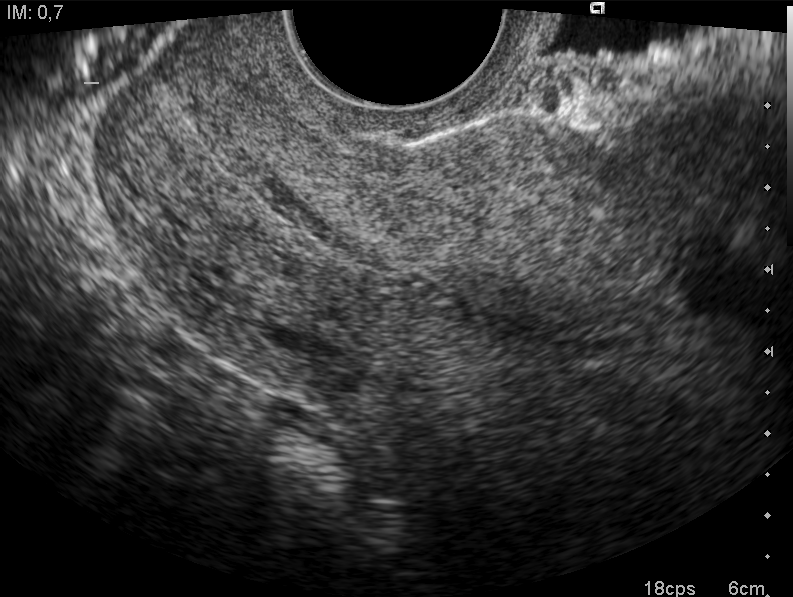
Which standard ultrasound plane is shown: fetal abdomen, fetal brain, fetal femur, fetal thorax, maternal cervix, or other? If it's fetal brain and one of the three standard brain planes (trans-thalamic, trans-cerebellum, trans-ventricular), name which.

Maternal cervix